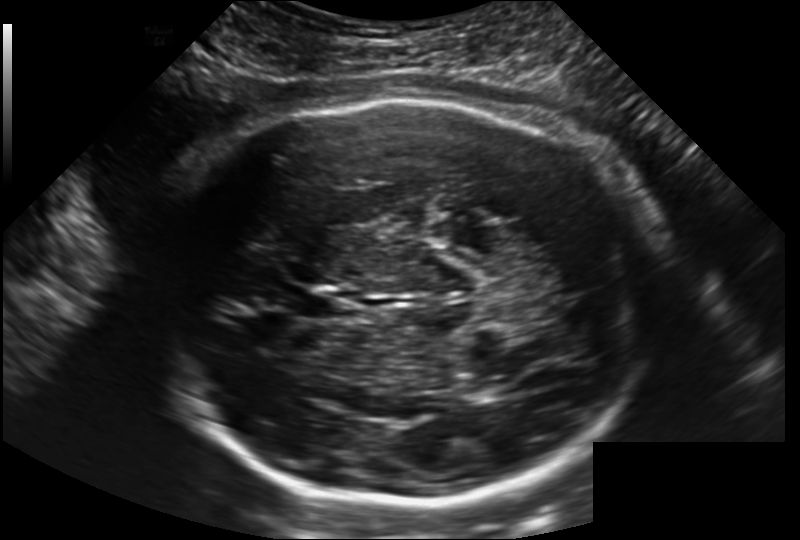
Fetal head ultrasound. Image width: 161.6 mm. Where is the cavum septum pellucidum?

CSP bounding box: [286,287,343,321]